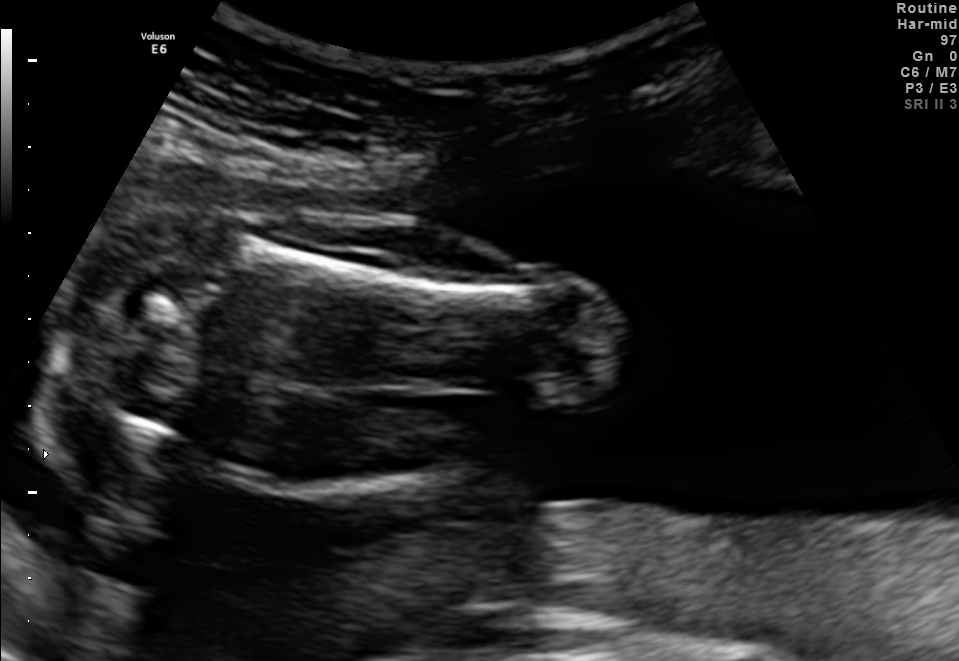
This is a 2D ultrasound frame. Does it show fetal abdomen, fetal brain, fetal femur, fetal thorax, maternal cervix, or other? If it's fetal brain and one of the three standard brain planes (trans-thalamic, trans-cerebellum, trans-ventricular), name which.

Fetal femur